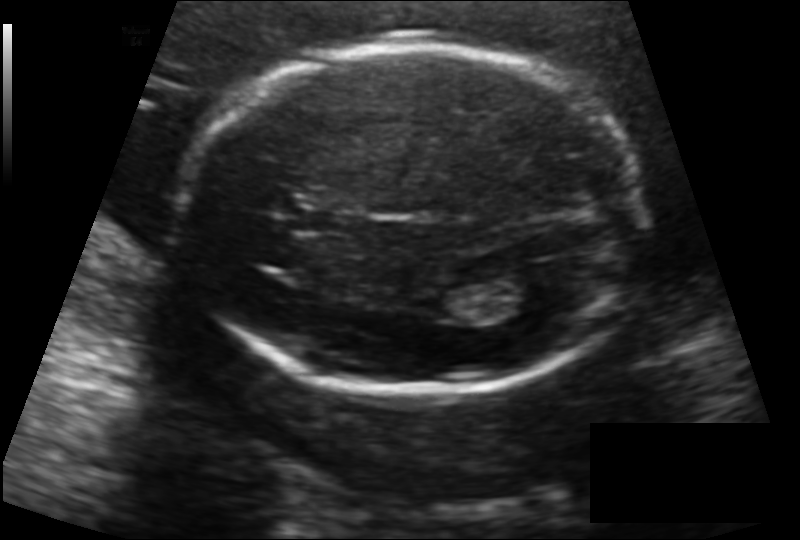
Estimate the fetal head circumference from this 2D ultrasound. Image width: 113.3 mm.

Head circumference: 186.5 mm.